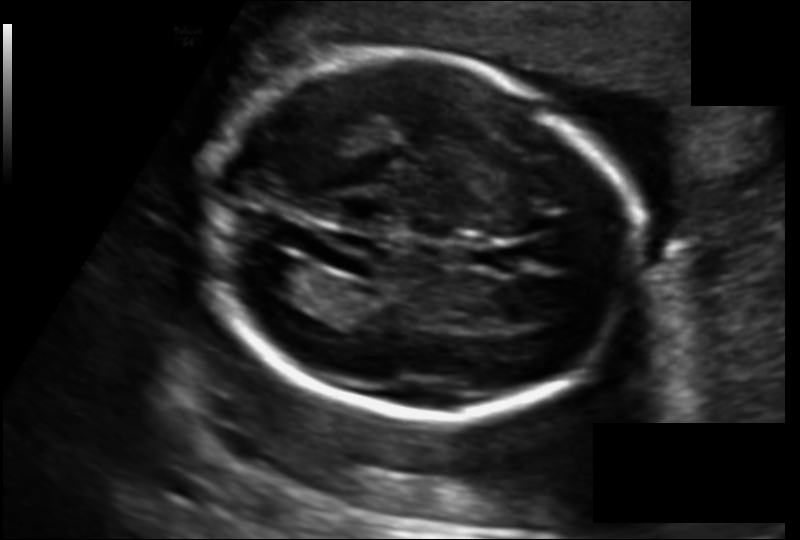
Measure the fetal head circumference shown in this ultrasound image. Image width: 107.9 mm.

Head circumference: 174.4 mm.